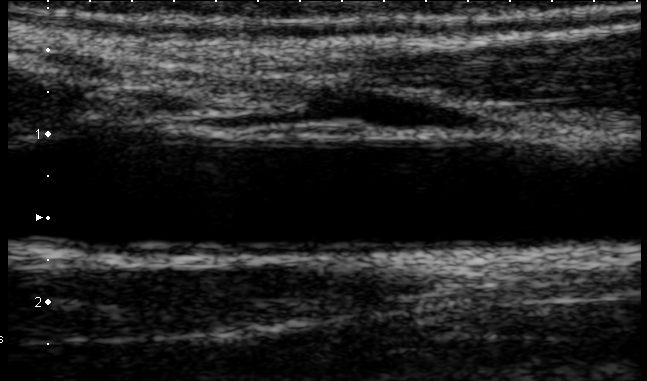
This is a 2D ultrasound frame. Does it show fetal abdomen, fetal brain, fetal femur, fetal thorax, maternal cervix, or other? If it's fetal brain and one of the three standard brain planes (trans-thalamic, trans-cerebellum, trans-ventricular), name which.

Other